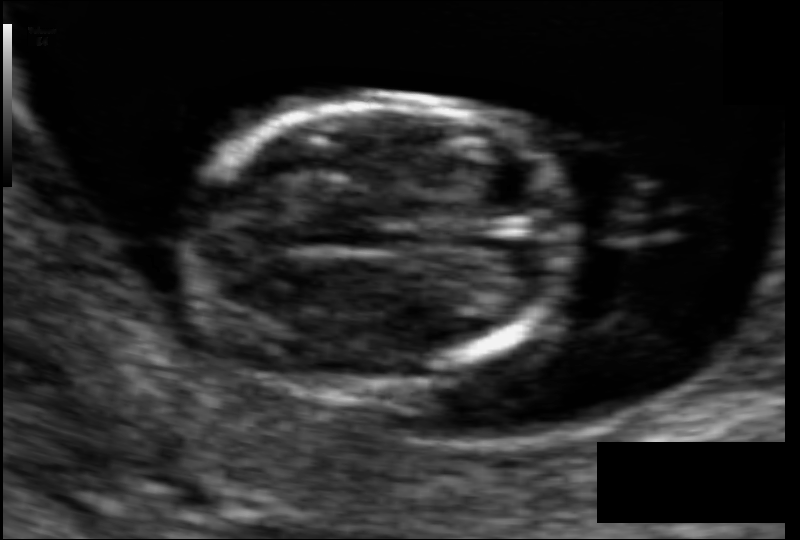
Estimate the fetal head circumference from this 2D ultrasound.

Head circumference: 71.6 mm (image width 52.8 mm).